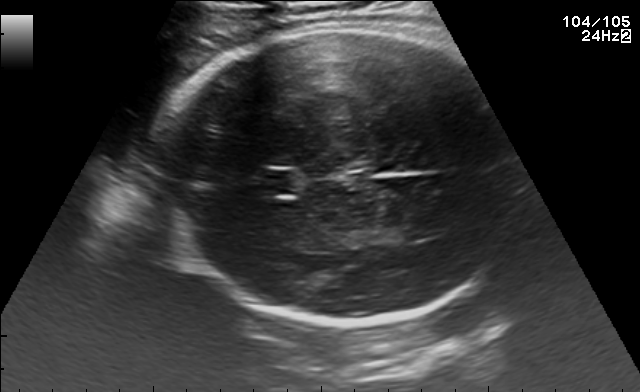
Fetal brain, trans-thalamic plane. Locate the fetal head and, if visible, the cavum septum pellucidum (CSP) and lateral ventricle (LV). Give bounding boxes as [x1,y1,x2,y2].

Head: [151,24,508,326]
CSP: [254,169,295,195]